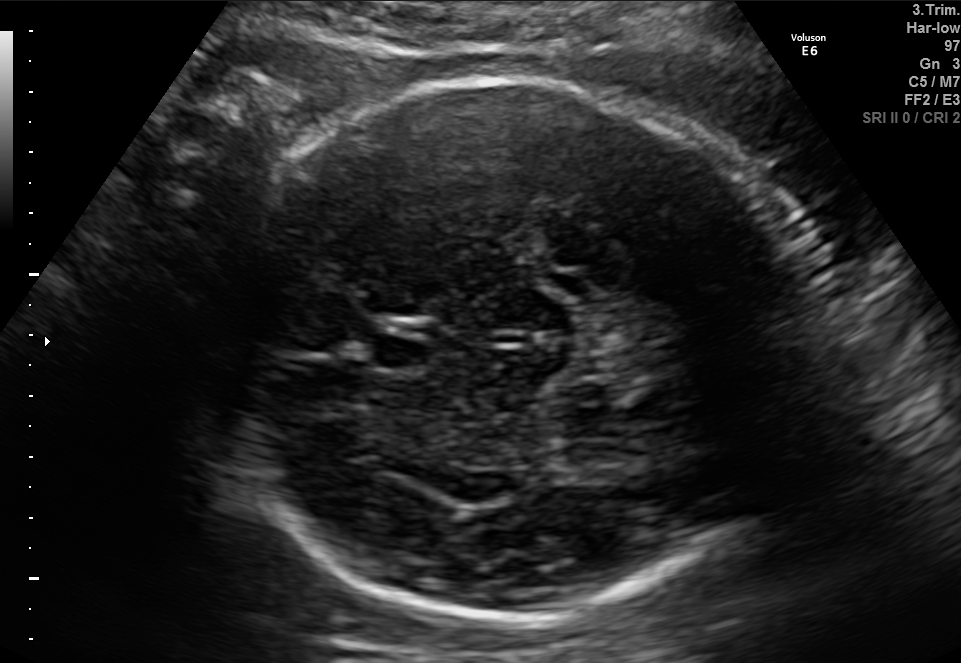
Fetal brain, trans-thalamic plane. Locate the fetal head and, if visible, the cavum septum pellucidum (CSP) and lateral ventricle (LV). Give bounding boxes as [x1,y1,x2,y2].

Head: [192,76,809,619]
CSP: [373,334,433,371]